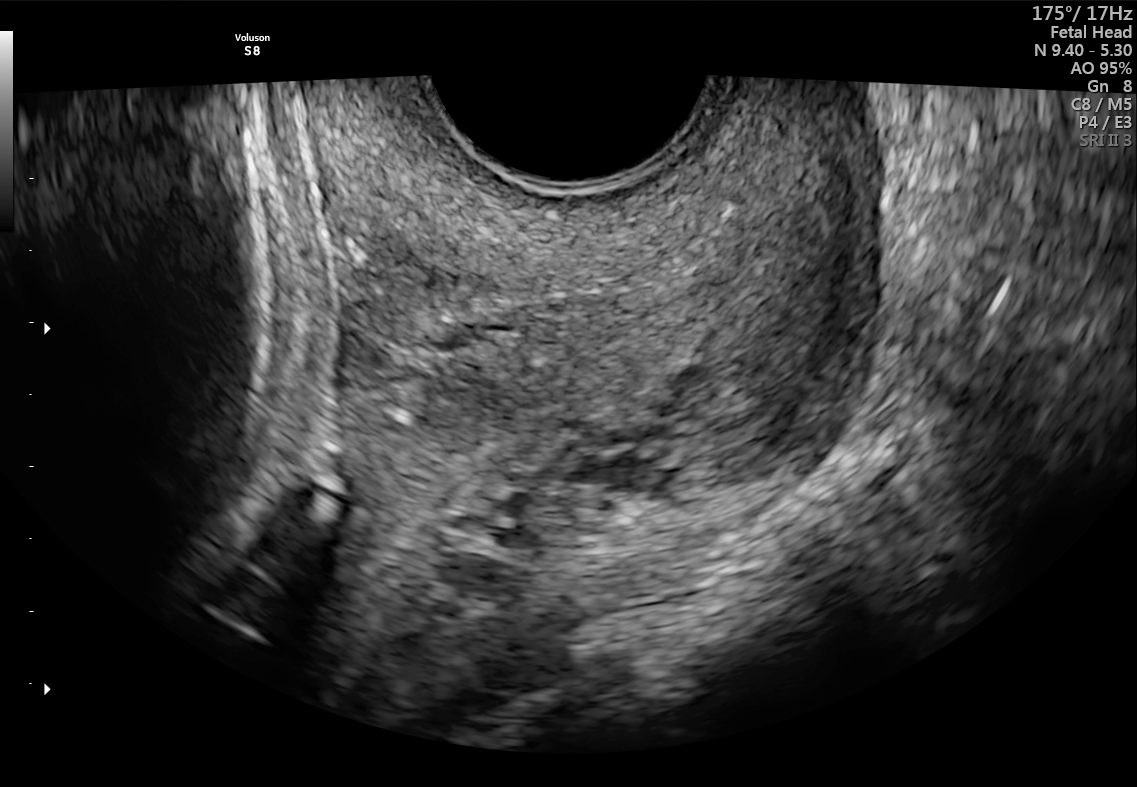
Which standard ultrasound plane is shown: fetal abdomen, fetal brain, fetal femur, fetal thorax, maternal cervix, or other? If it's fetal brain and one of the three standard brain planes (trans-thalamic, trans-cerebellum, trans-ventricular), name which.

Maternal cervix